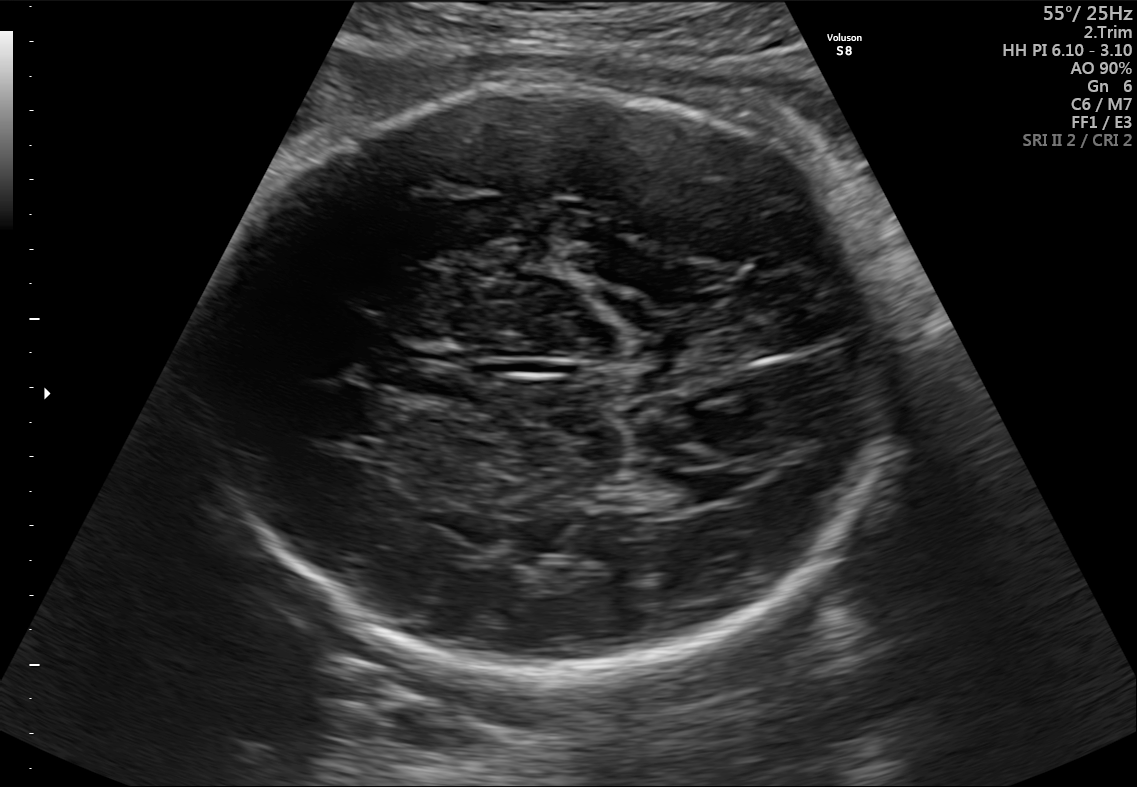
Classify this ultrasound image as one of these — fetal abdomen, fetal brain, fetal femur, fetal thorax, maternal cervix, or other. If it's fetal brain and one of the three standard brain planes (trans-thalamic, trans-cerebellum, trans-ventricular), name which.

Fetal brain (trans-thalamic plane)